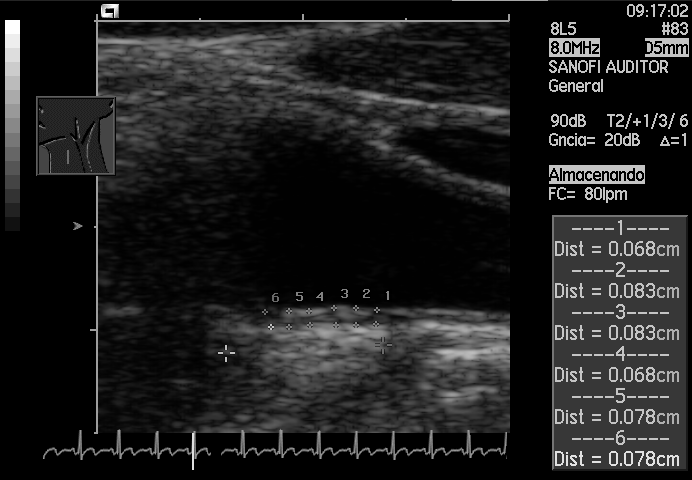
Which standard ultrasound plane is shown: fetal abdomen, fetal brain, fetal femur, fetal thorax, maternal cervix, or other? If it's fetal brain and one of the three standard brain planes (trans-thalamic, trans-cerebellum, trans-ventricular), name which.

Other